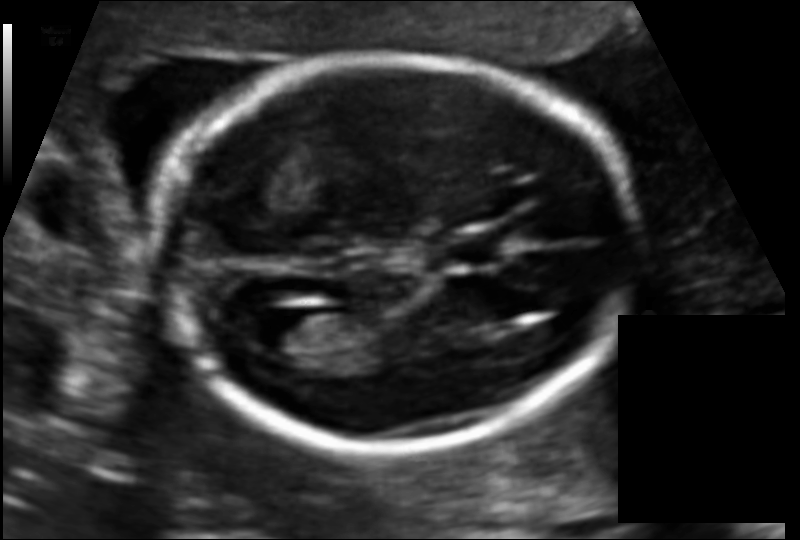
Fetal head ultrasound. Image width: 87.1 mm. Locate the cavum septum pellucidum.

CSP: [443,234,501,268]